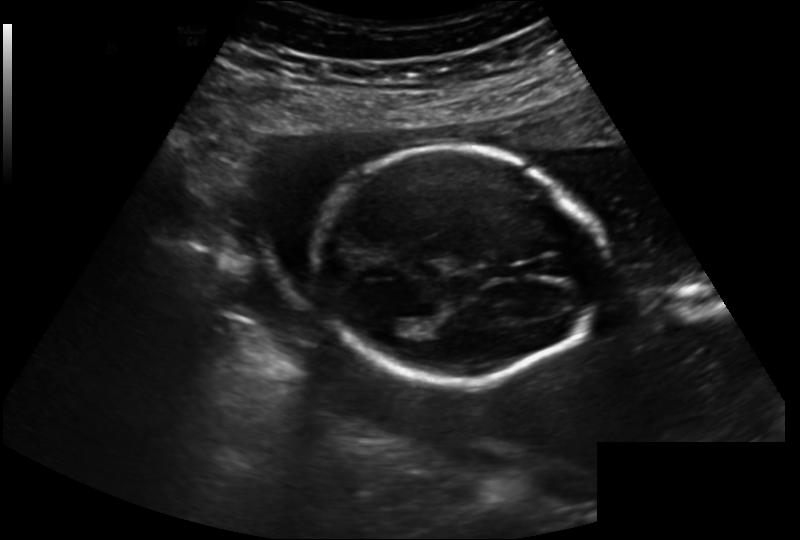
Fetal head ultrasound. Image width: 161.6 mm. Locate the fetal head.

Head: [312,146,601,382]